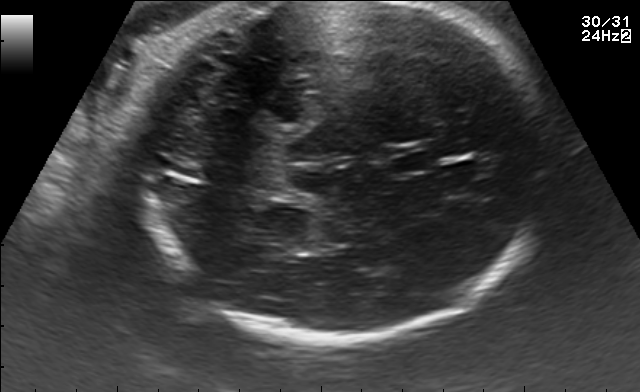
In this fetal brain, trans-thalamic plane, give bounding boxes for the head outline, cavum septum pellucidum (CSP), and lateral ventricle (LV), where visible.

Head: [131,3,557,342]
CSP: [391,150,439,175]